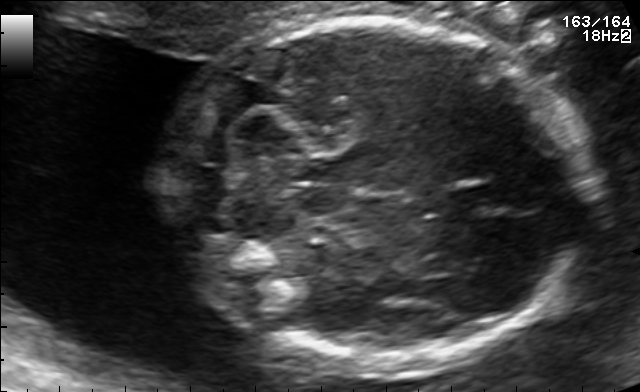
Fetal brain, trans-cerebellum plane. Locate the fetal head and, if visible, the cavum septum pellucidum (CSP) and lateral ventricle (LV). Give bounding boxes as [x1,y1,x2,y2].

Head: [170,17,589,370]
CSP: [444,179,503,221]